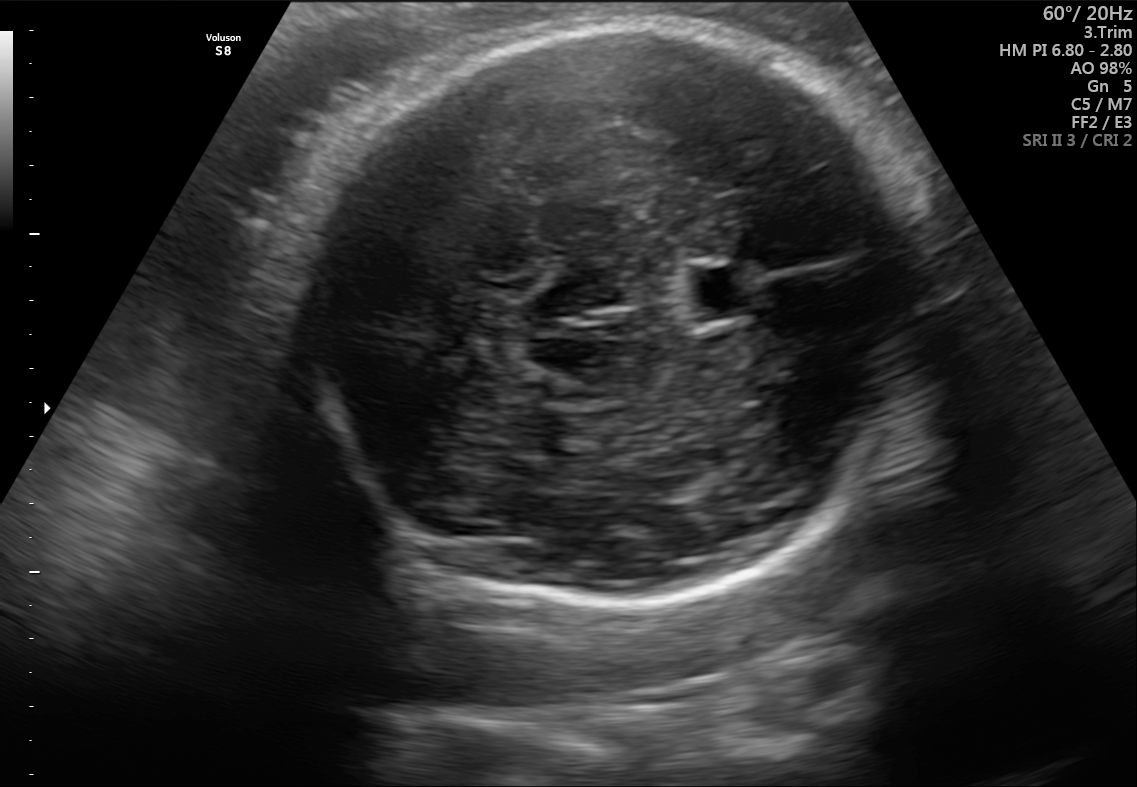
In this fetal brain, trans-thalamic plane, give the bounding box of the fetal head.

[294,29,933,608]